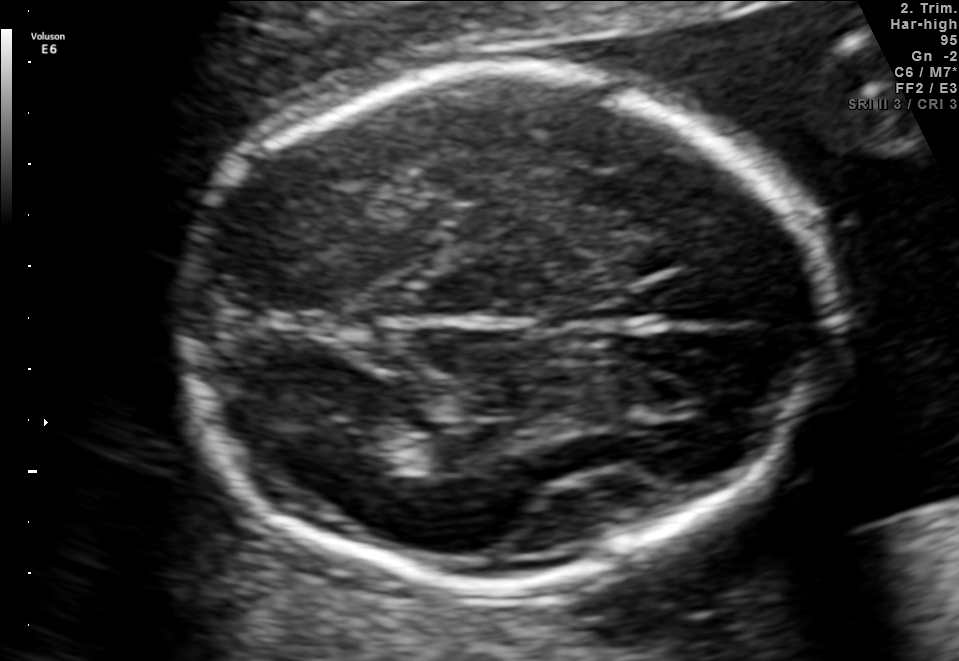
In this fetal brain, trans-thalamic plane, give the bounding box of the lateral ventricle.

[328,423,441,473]